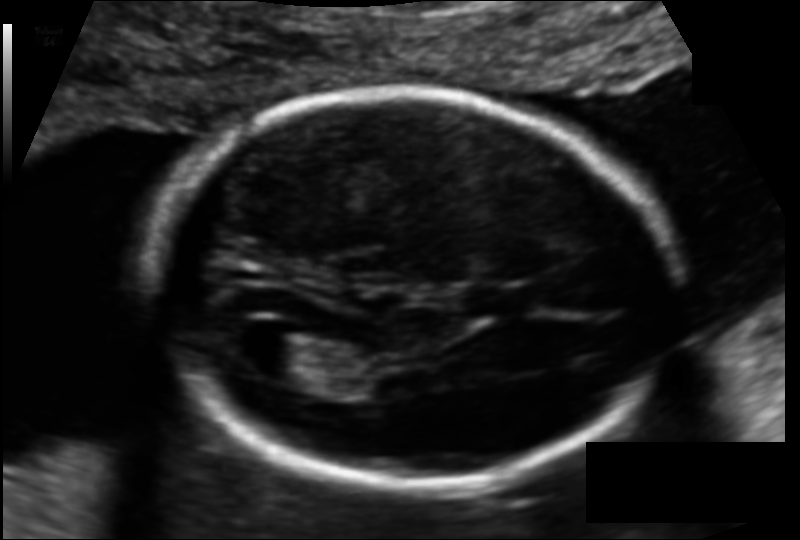
Fetal head ultrasound. Image width: 91.1 mm. Where is the lateral ventricle?

Lateral ventricle bounding box: [239,325,330,387]